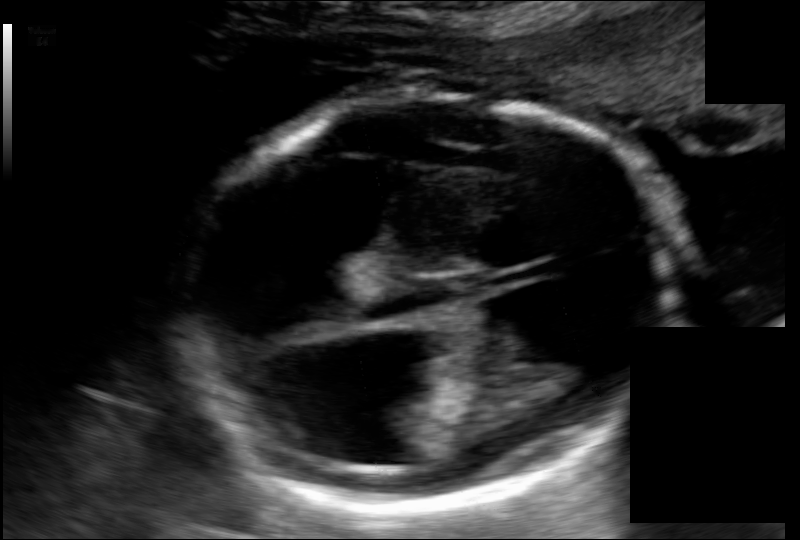
Fetal head ultrasound. Image width: 107.8 mm. Give [x1,y1,x2,y2] bounding boxes for each visible structure among: fetal head, CSP, LV.

Head: [184,91,678,512]